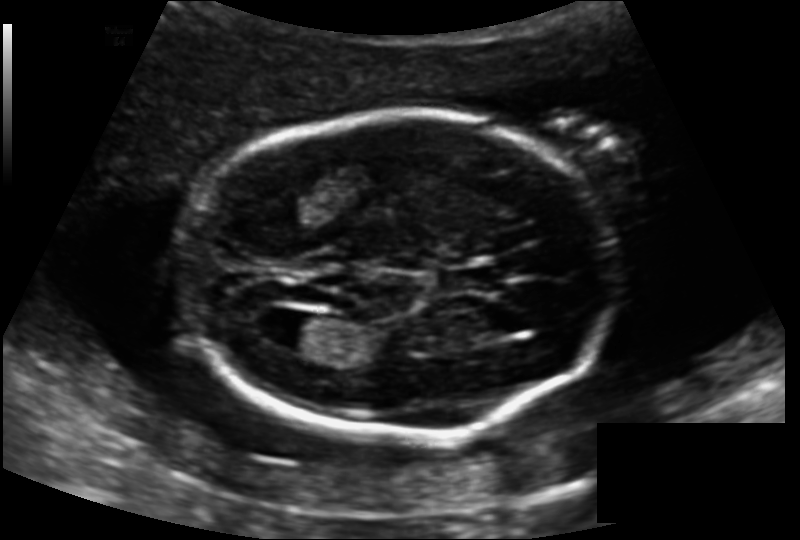
In this fetal head ultrasound, give the bounding box of the cavum septum pellucidum. Image width: 111.5 mm.

[441,264,501,296]